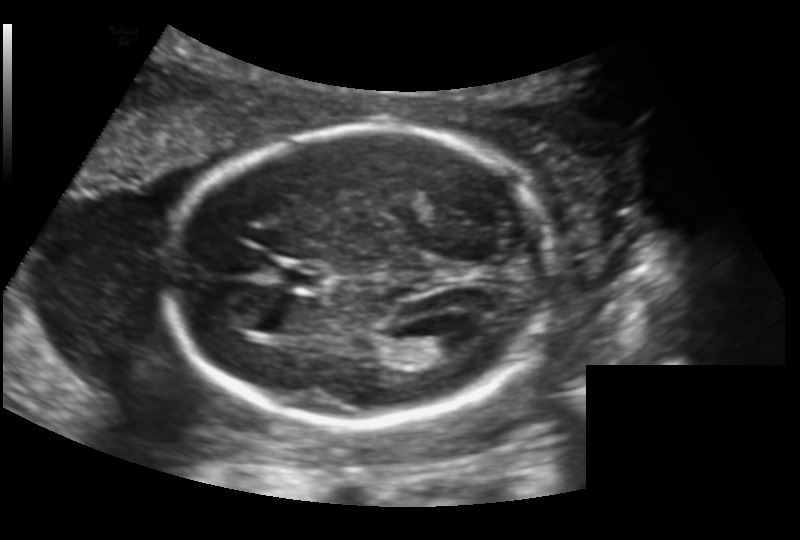
Fetal head ultrasound. Image width: 125.0 mm. Locate the fetal head and, if visible, the cavum septum pellucidum (CSP) and lateral ventricle (LV). Give bounding boxes as [x1,y1,x2,y2].

Head: [169,127,548,428]
CSP: [272,258,329,295]
Lateral ventricle: [414,323,472,366]